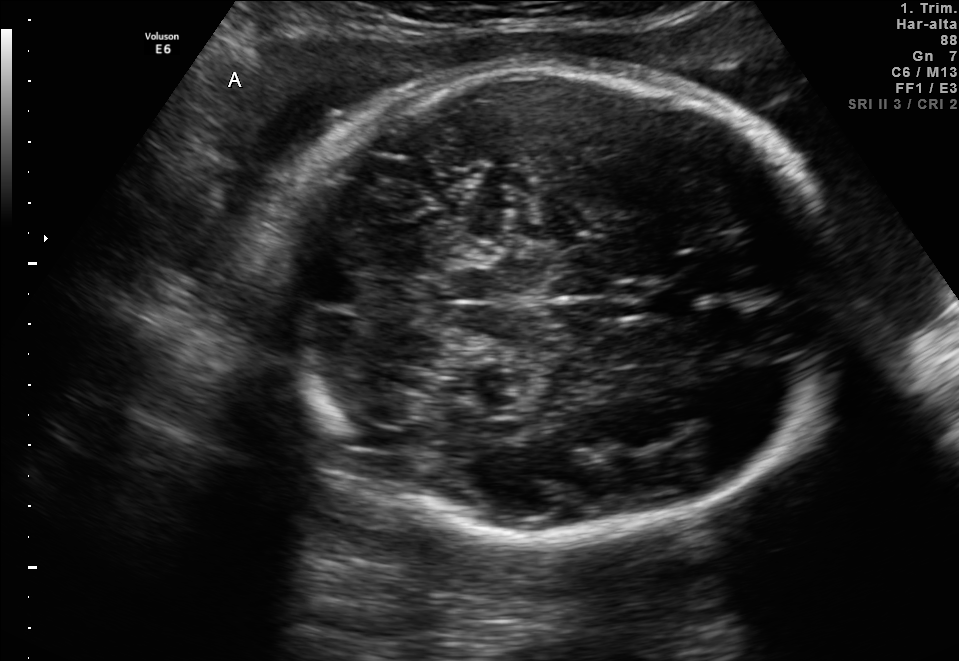
This is a 2D ultrasound frame. Does it show fetal abdomen, fetal brain, fetal femur, fetal thorax, maternal cervix, or other? If it's fetal brain and one of the three standard brain planes (trans-thalamic, trans-cerebellum, trans-ventricular), name which.

Fetal brain (trans-cerebellum plane)